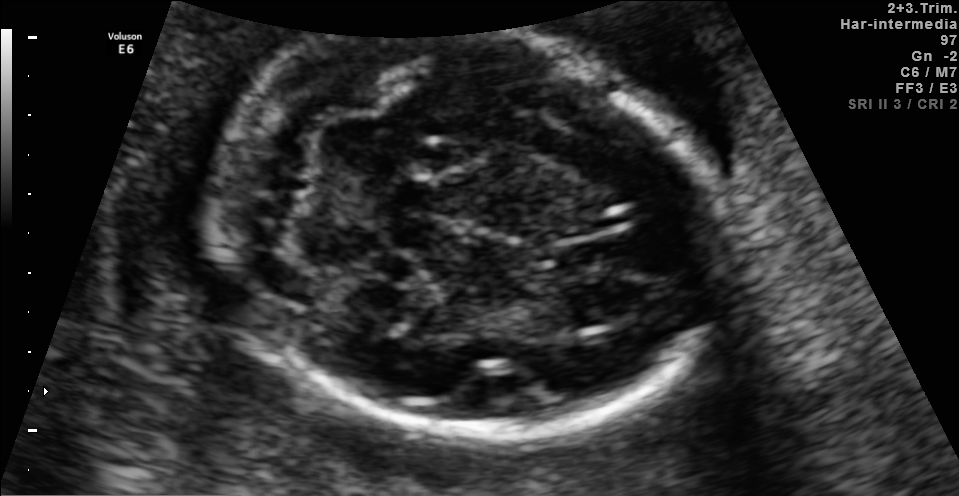
Fetal brain, trans-cerebellum plane. Give [x1,y1,x2,y2] bounding boxes for each visible structure among: fetal head, CSP, LV.

Head: [214,11,723,438]